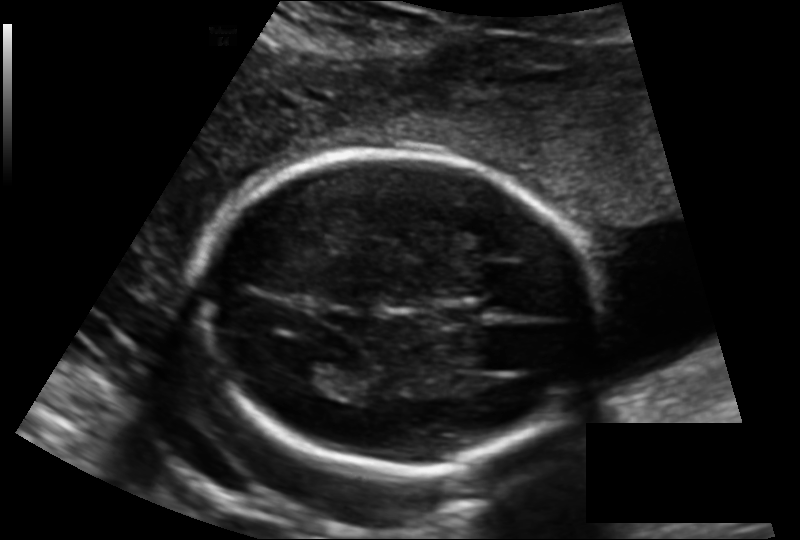
From this fetal ultrasound, estimate the head circumference (image width 114.7 mm).

Head circumference: 169.0 mm.